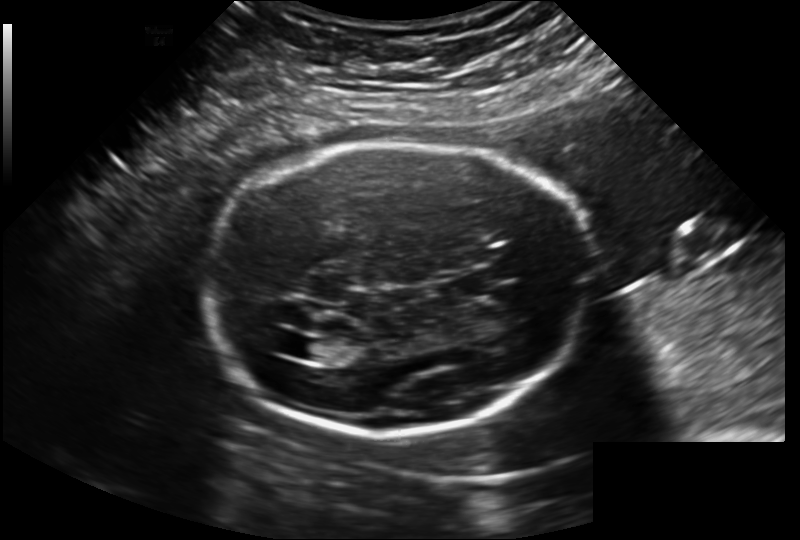
Fetal head ultrasound. Image width: 161.6 mm. Locate the cavum septum pellucidum.

CSP: [435,269,491,308]